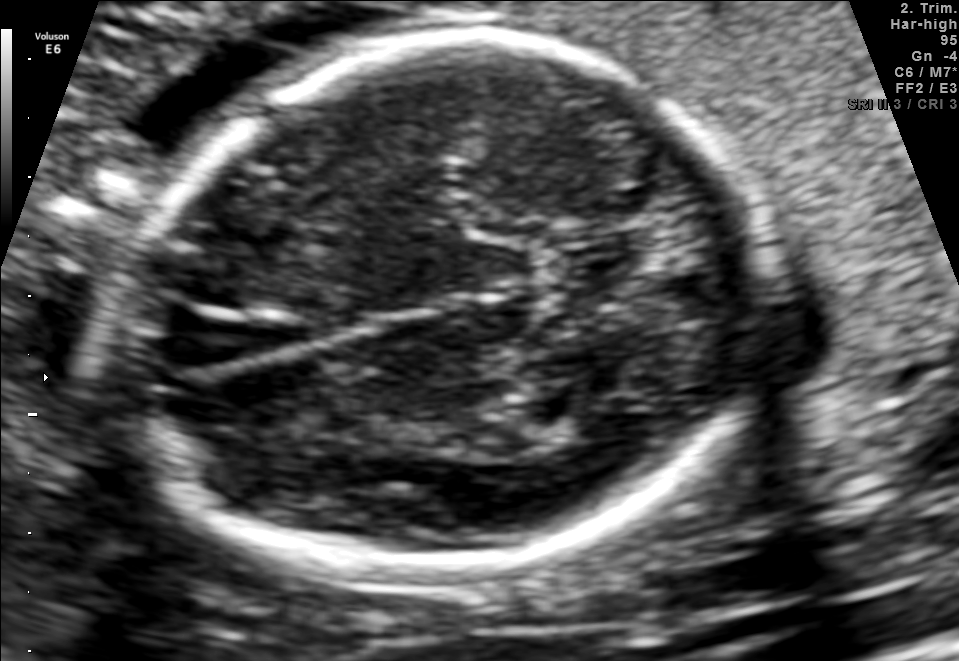
Fetal brain, trans-thalamic plane. Give [x1,y1,x2,y2] bounding boxes for each visible structure among: fetal head, CSP, LV.

Head: [104,37,767,574]